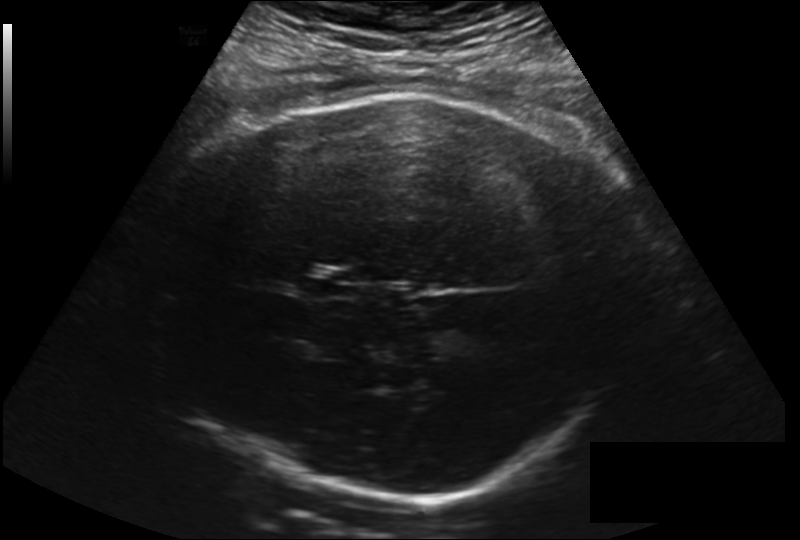
Estimate the fetal head circumference from this 2D ultrasound.

Head circumference: 327.9 mm (image width 179.8 mm).